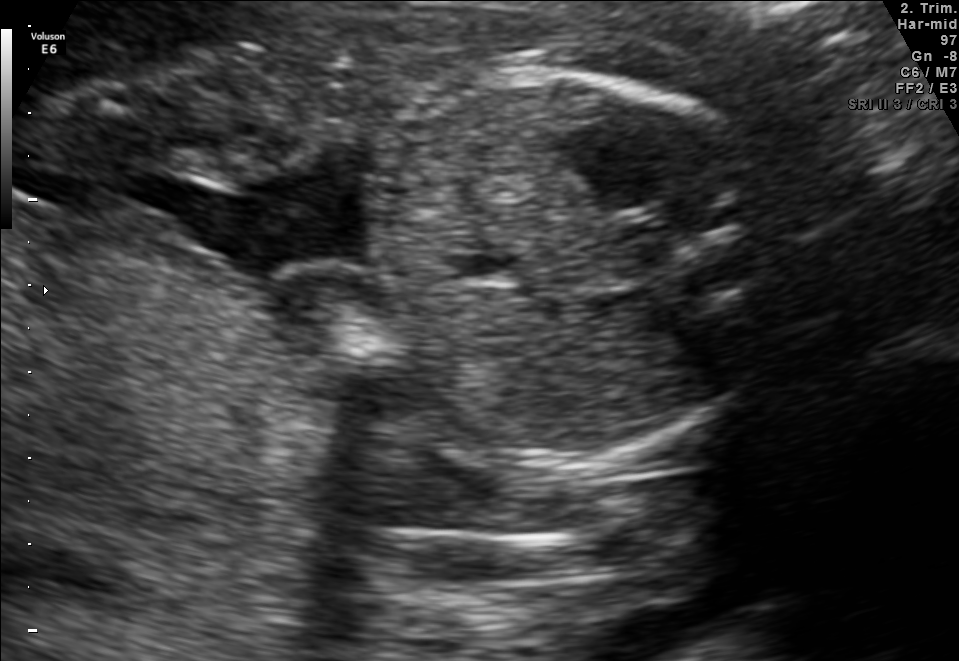
Identify the standard plane in this ultrasound image: fetal abdomen, fetal brain, fetal femur, fetal thorax, maternal cervix, or other. If it's fetal brain and one of the three standard brain planes (trans-thalamic, trans-cerebellum, trans-ventricular), name which.

Fetal abdomen